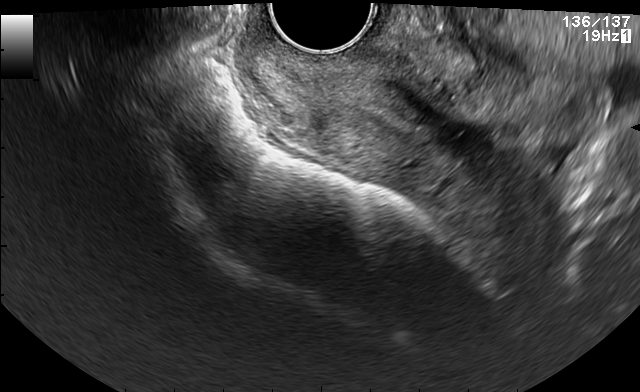
Identify the standard plane in this ultrasound image: fetal abdomen, fetal brain, fetal femur, fetal thorax, maternal cervix, or other. If it's fetal brain and one of the three standard brain planes (trans-thalamic, trans-cerebellum, trans-ventricular), name which.

Maternal cervix